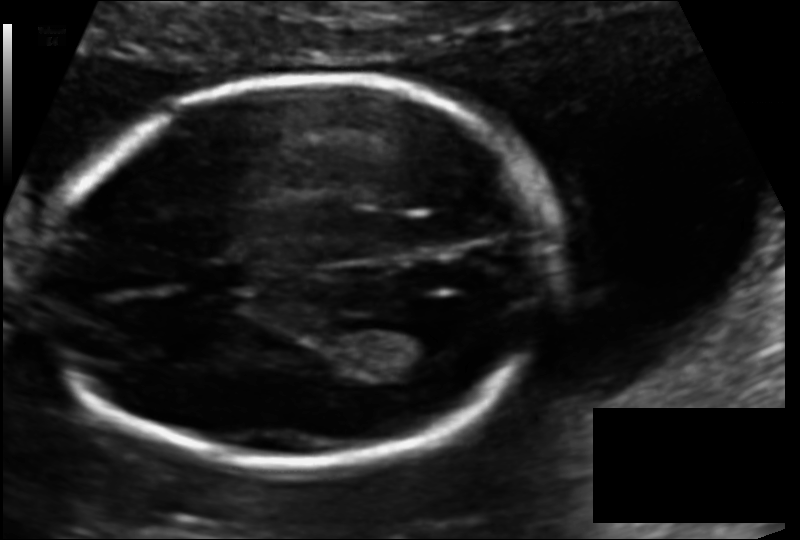
From this fetal ultrasound, estimate the head circumference (image width 90.5 mm).

Head circumference: 167.7 mm.